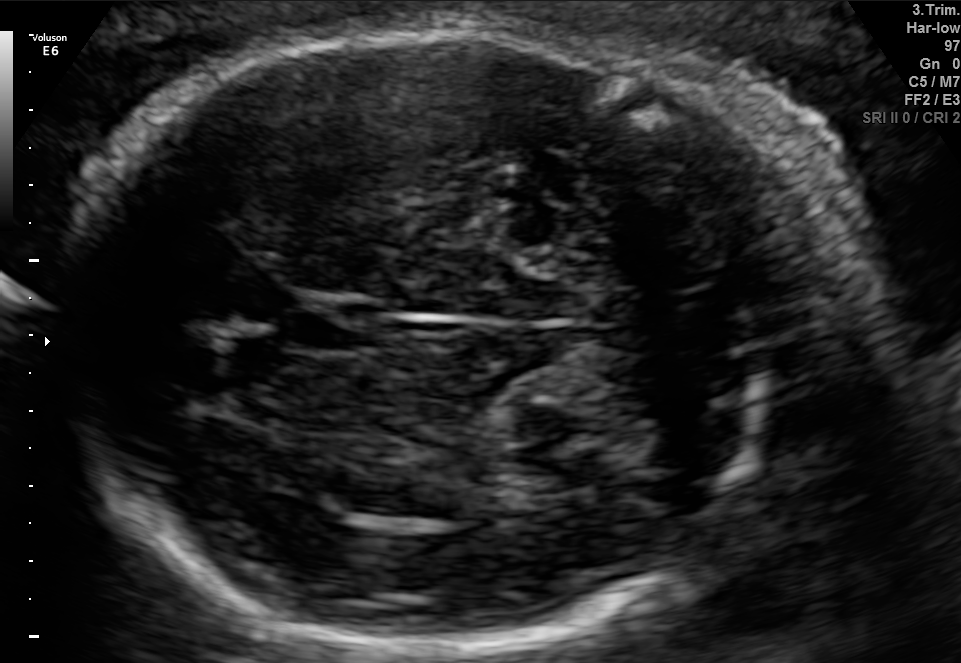
This is a 2D ultrasound frame. Does it show fetal abdomen, fetal brain, fetal femur, fetal thorax, maternal cervix, or other? If it's fetal brain and one of the three standard brain planes (trans-thalamic, trans-cerebellum, trans-ventricular), name which.

Fetal brain (trans-cerebellum plane)